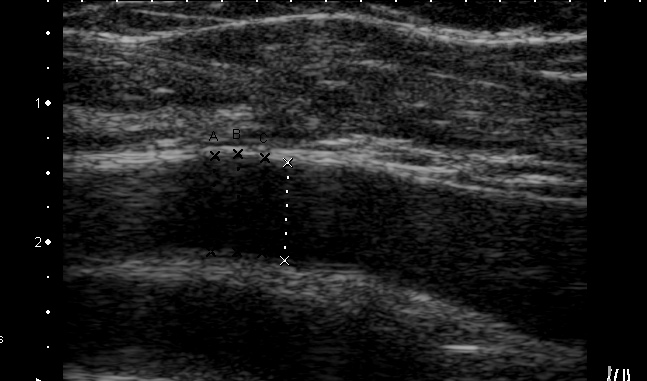
Which standard ultrasound plane is shown: fetal abdomen, fetal brain, fetal femur, fetal thorax, maternal cervix, or other? If it's fetal brain and one of the three standard brain planes (trans-thalamic, trans-cerebellum, trans-ventricular), name which.

Other